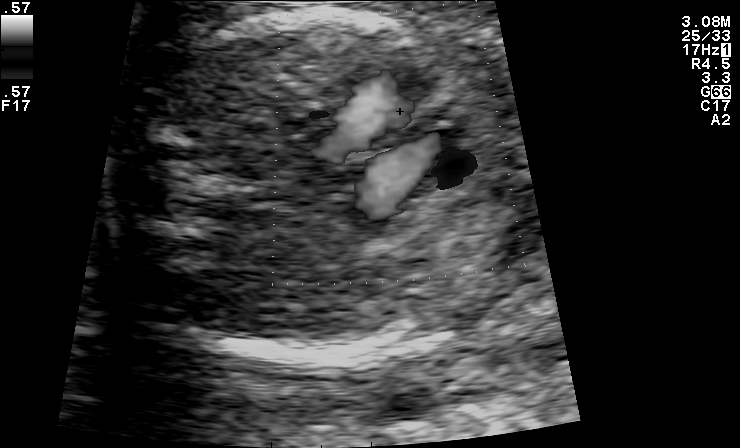
Which standard ultrasound plane is shown: fetal abdomen, fetal brain, fetal femur, fetal thorax, maternal cervix, or other? If it's fetal brain and one of the three standard brain planes (trans-thalamic, trans-cerebellum, trans-ventricular), name which.

Other